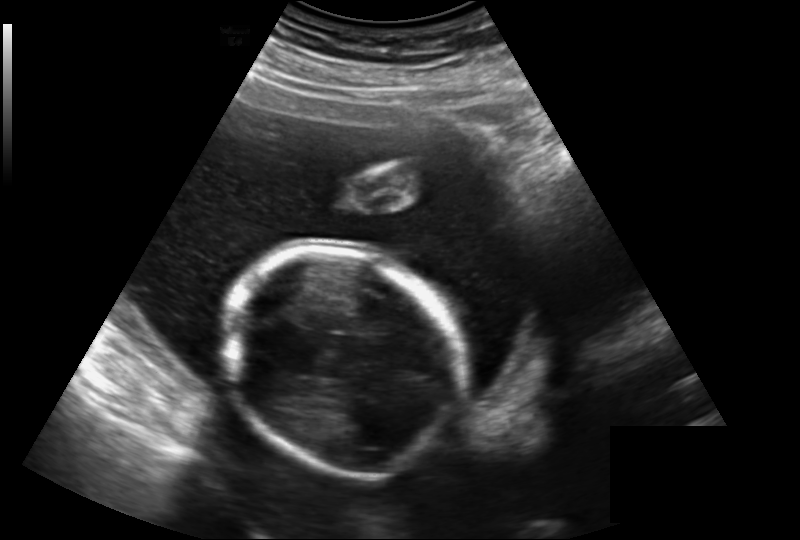
Measure the fetal head circumference shown in this ultrasound image. Image width: 175.3 mm.

Head circumference: 163.1 mm.